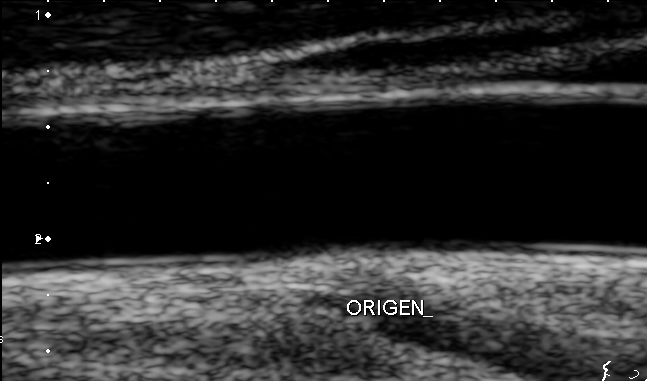
Which standard ultrasound plane is shown: fetal abdomen, fetal brain, fetal femur, fetal thorax, maternal cervix, or other? If it's fetal brain and one of the three standard brain planes (trans-thalamic, trans-cerebellum, trans-ventricular), name which.

Other